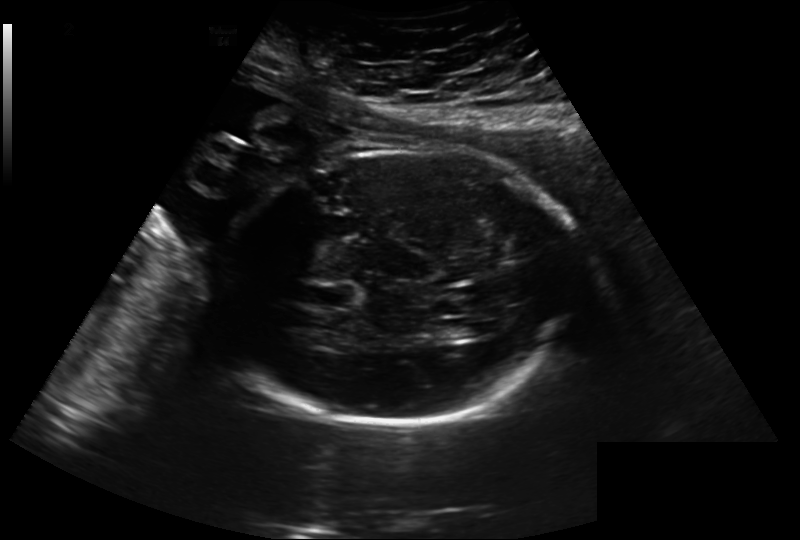
Fetal head ultrasound. Image width: 208.3 mm. Locate the lateral ventricle.

Lateral ventricle: [437,317,476,340]